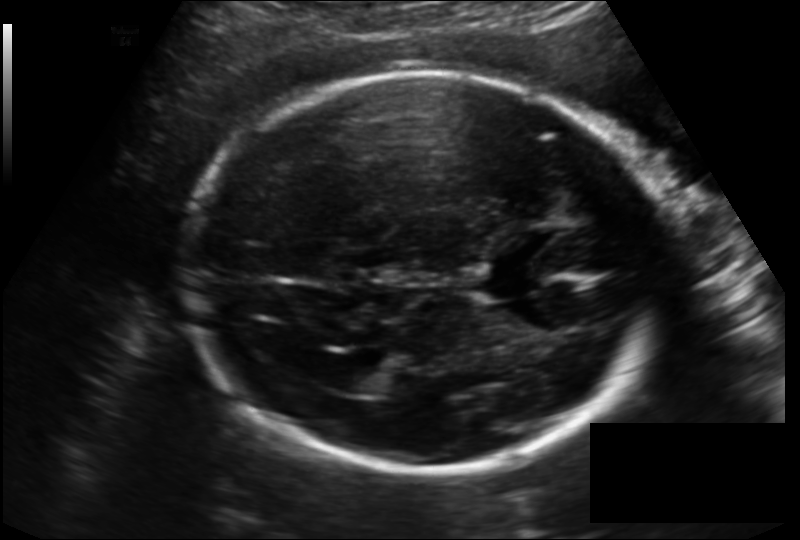
Fetal head ultrasound. Image width: 133.1 mm. Locate the cavum septum pellucidum.

CSP: [474,256,543,302]